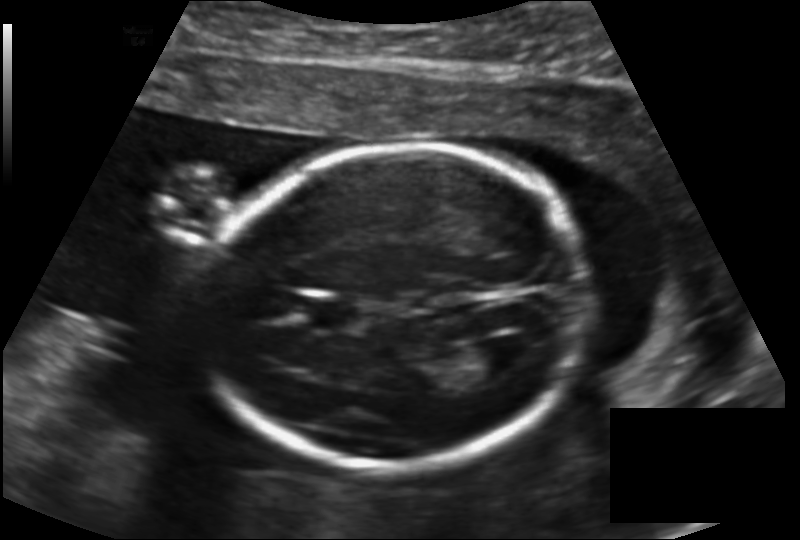
Fetal head ultrasound. Image width: 117.6 mm. Where is the lateral ventricle?

Lateral ventricle bounding box: [464,329,537,382]